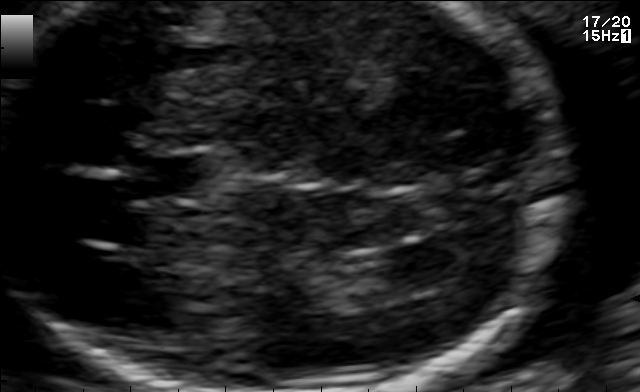
In this fetal brain, trans-ventricular plane, give bounding boxes for the cavum septum pellucidum (CSP) and lateral ventricle (LV), where visible.

CSP: [130,157,201,197]
Lateral ventricle: [374,231,477,298]